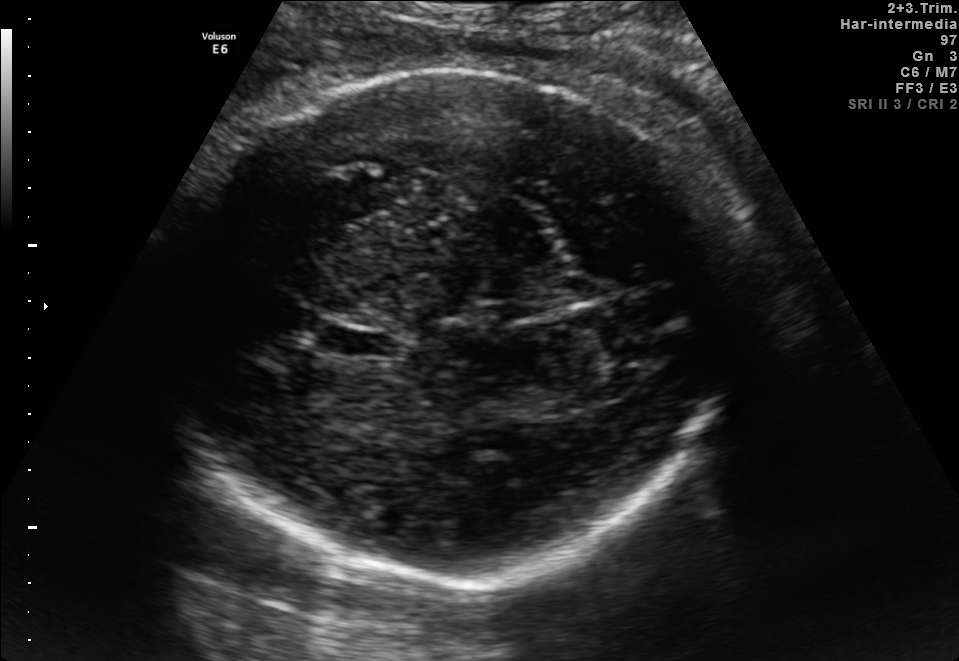
Fetal brain, trans-thalamic plane. Locate the cavum septum pellucidum.

CSP: [331,325,404,361]